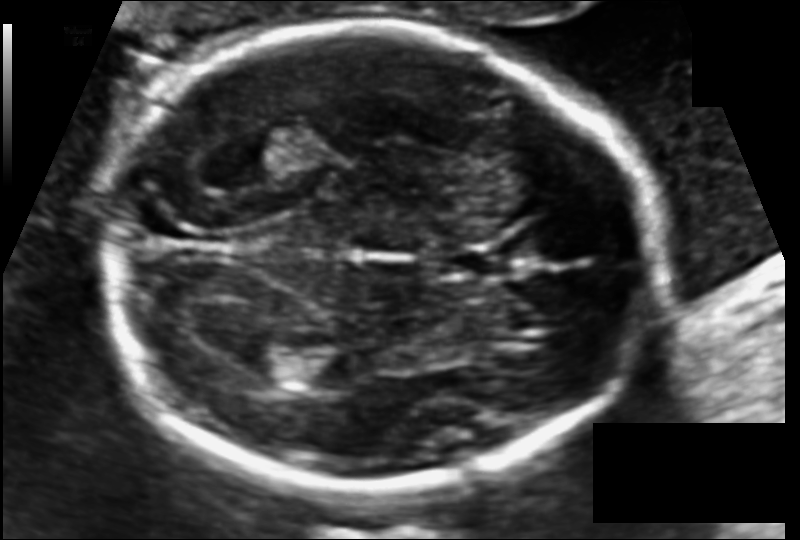
Fetal head ultrasound. Image width: 87.7 mm. Locate the fetal head.

Head: [104,25,652,490]